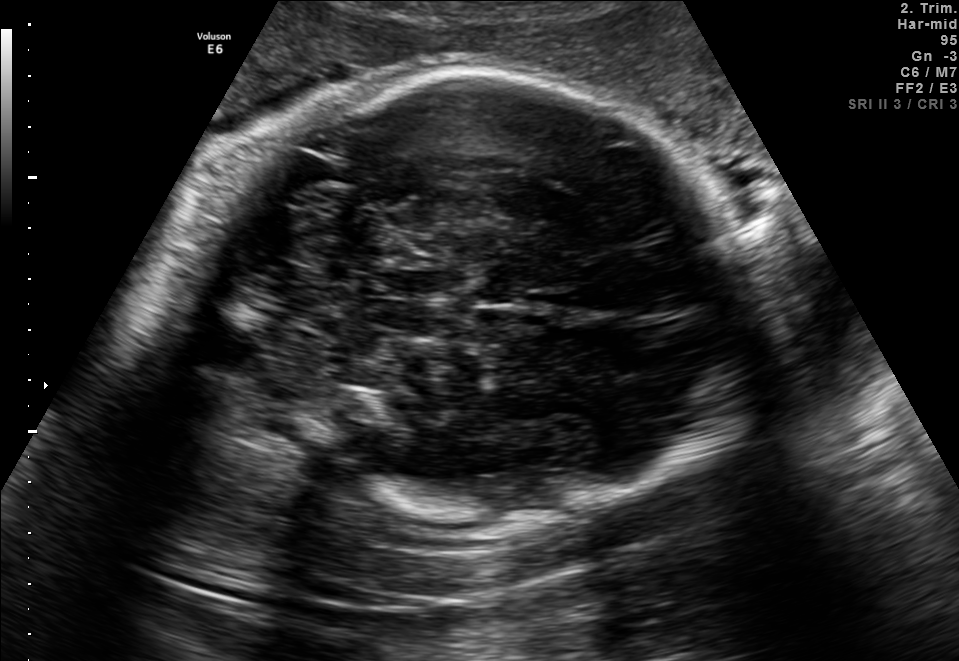
Fetal brain, trans-thalamic plane. Locate the fetal head.

Head: [218,67,755,528]